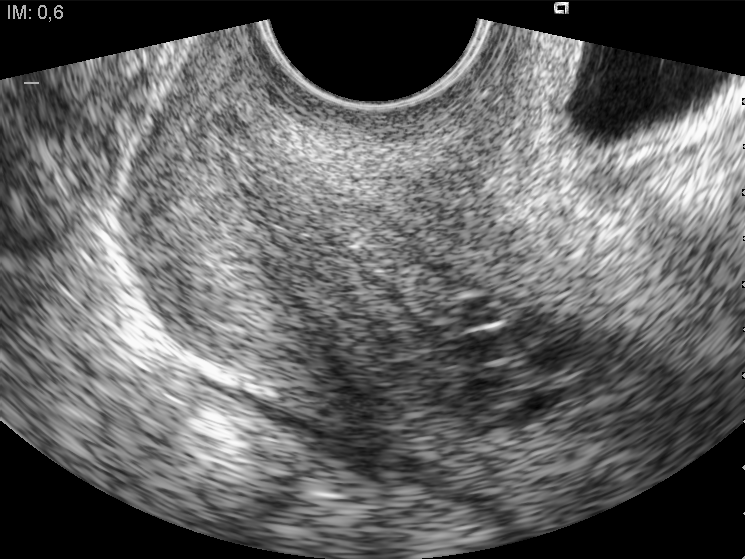
Classify this ultrasound image as one of these — fetal abdomen, fetal brain, fetal femur, fetal thorax, maternal cervix, or other. If it's fetal brain and one of the three standard brain planes (trans-thalamic, trans-cerebellum, trans-ventricular), name which.

Maternal cervix